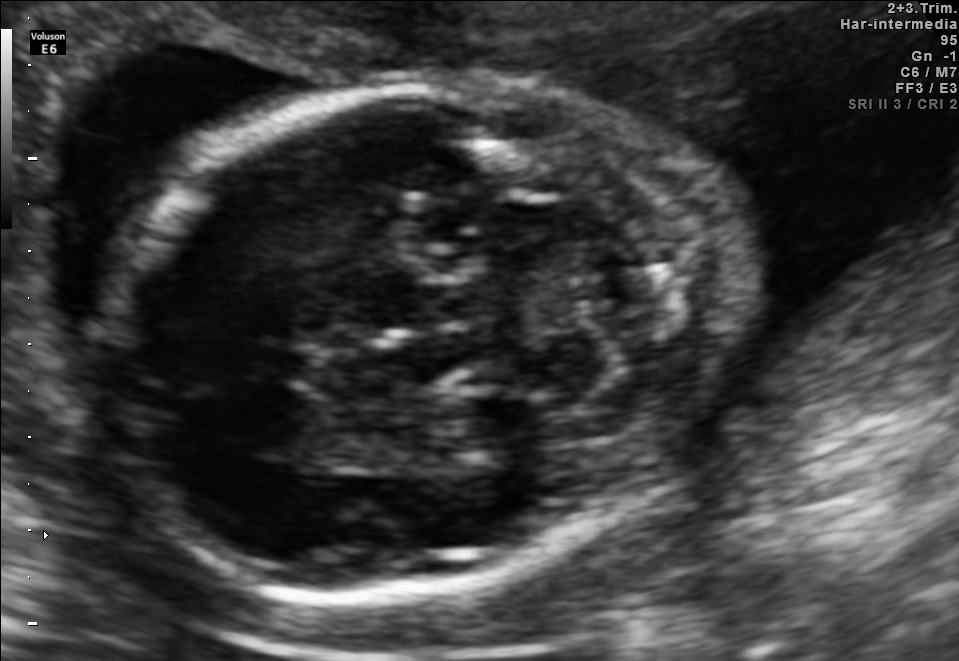
In this fetal brain, trans-cerebellum plane, give bounding boxes for the head outline, cavum septum pellucidum (CSP), and lateral ventricle (LV), where visible.

Head: [102,78,745,591]